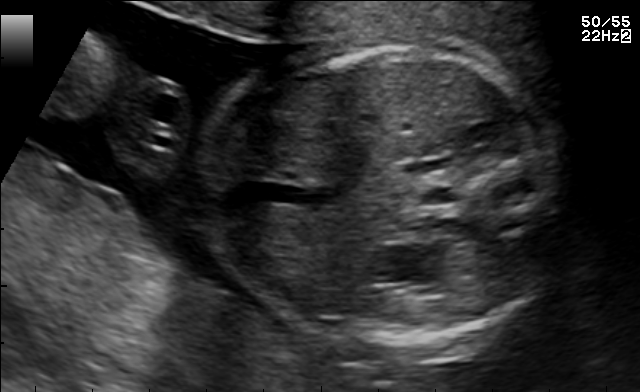
Identify the standard plane in this ultrasound image: fetal abdomen, fetal brain, fetal femur, fetal thorax, maternal cervix, or other. If it's fetal brain and one of the three standard brain planes (trans-thalamic, trans-cerebellum, trans-ventricular), name which.

Fetal abdomen